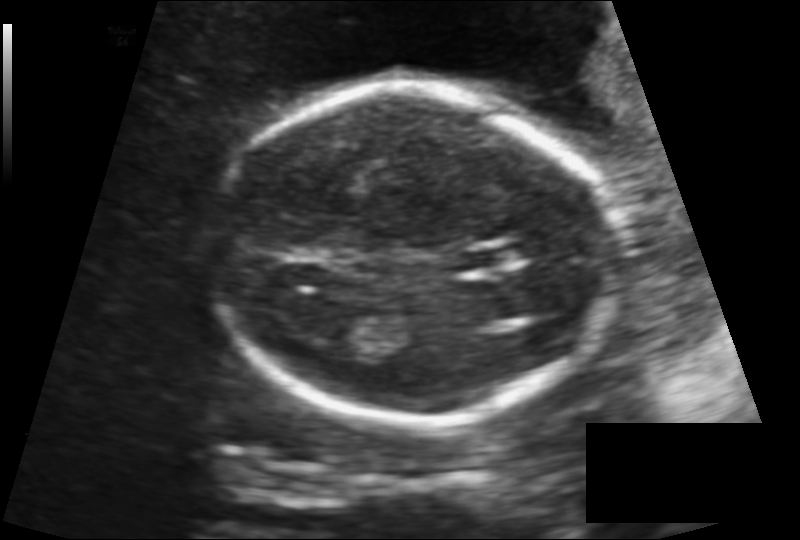
Fetal head ultrasound. Image width: 110.1 mm. Give [x1,y1,x2,y2] bounding boxes for each visible structure among: fetal head, CSP, LV.

Head: [215,89,616,426]
CSP: [456,241,522,275]
Lateral ventricle: [314,299,376,346]